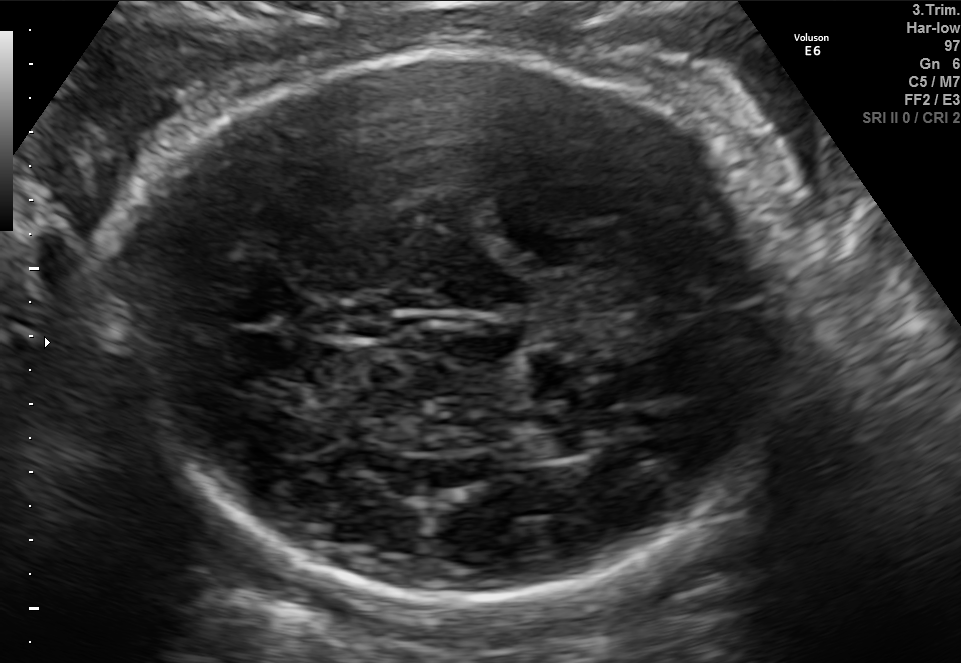
In this fetal brain, trans-thalamic plane, give the bounding box of the fetal head.

[120,57,799,606]